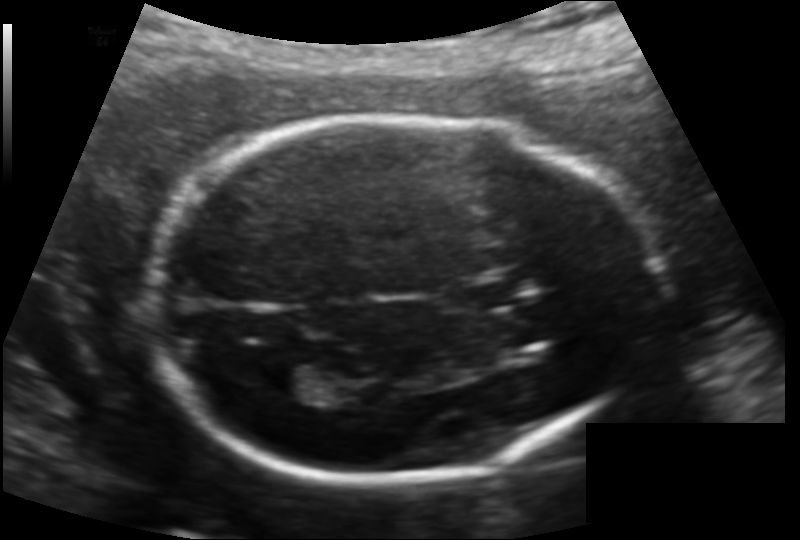
From this fetal ultrasound, estimate the head circumference (image width 105.6 mm).

Head circumference: 189.4 mm.